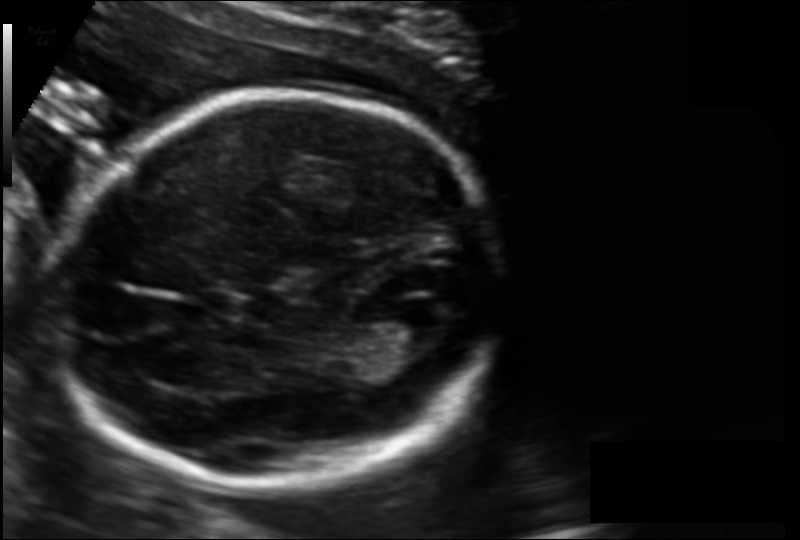
Estimate the fetal head circumference from this 2D ultrasound.

Head circumference: 173.8 mm (image width 102.4 mm).